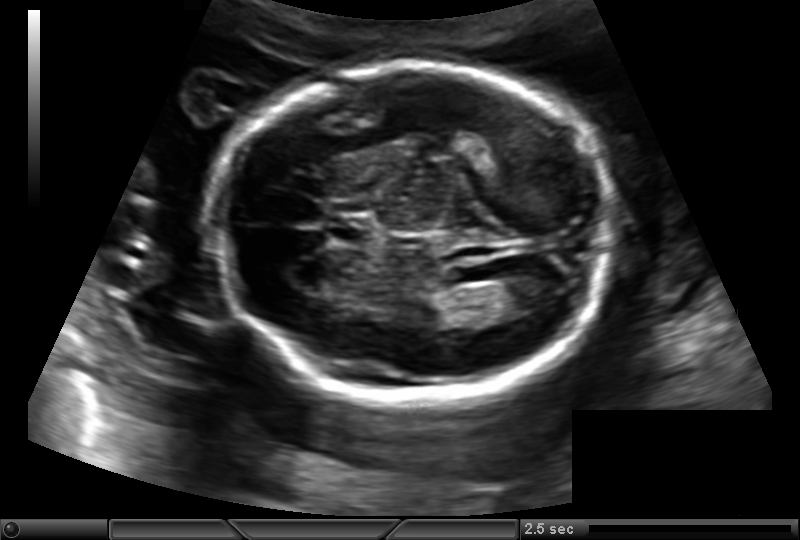
Measure the fetal head circumference shown in this ultrasound image. Image width: 116.2 mm.

Head circumference: 174.9 mm.